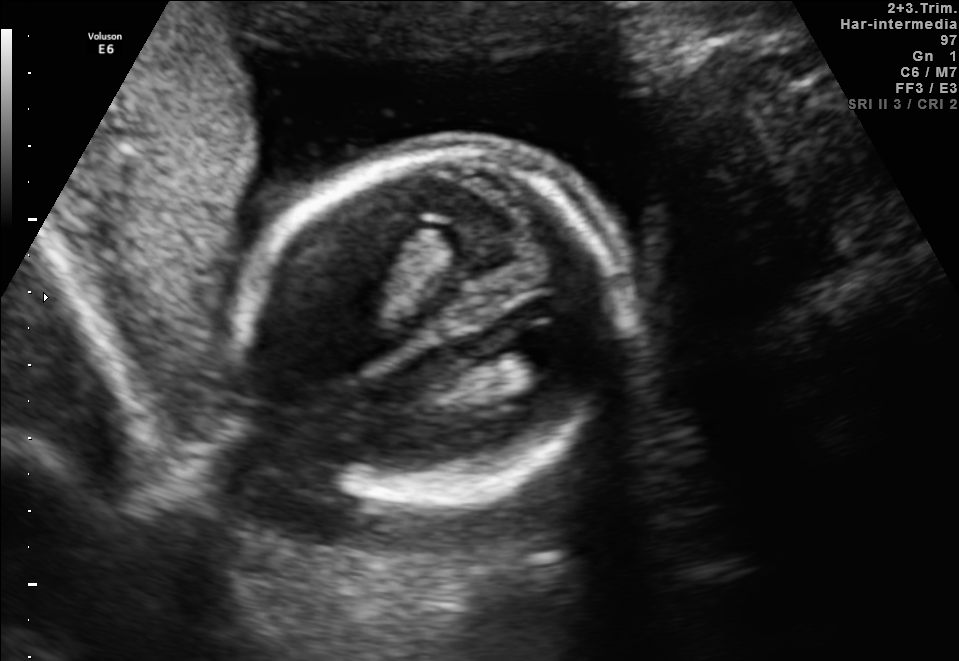
In this fetal brain, trans-ventricular plane, give the bounding box of the fetal head.

[228,134,653,513]